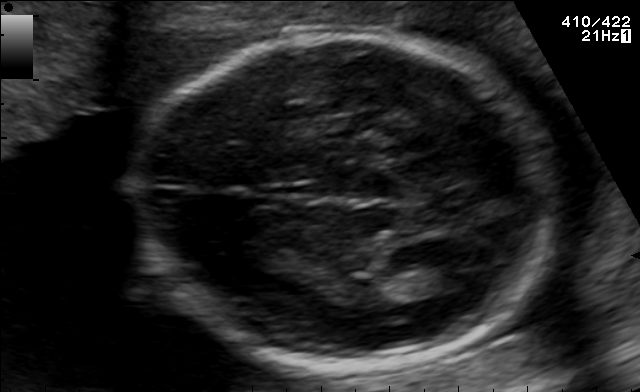
Fetal brain, trans-thalamic plane. Where is the lateral ventricle?

Lateral ventricle bounding box: [411,247,496,300]